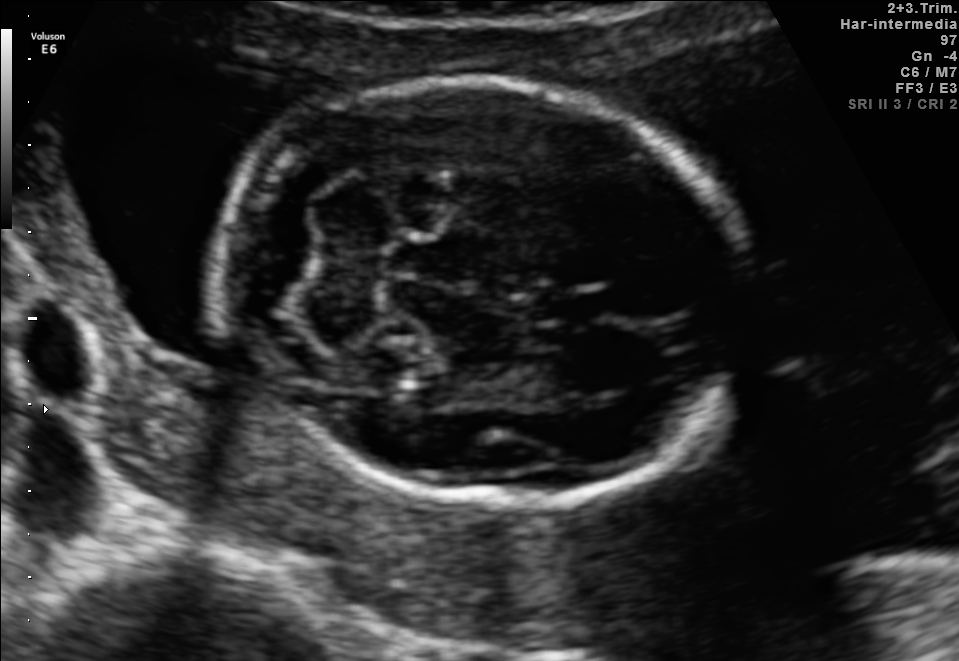
In this fetal brain, trans-cerebellum plane, give the bounding box of the fetal head.

[213,80,746,501]